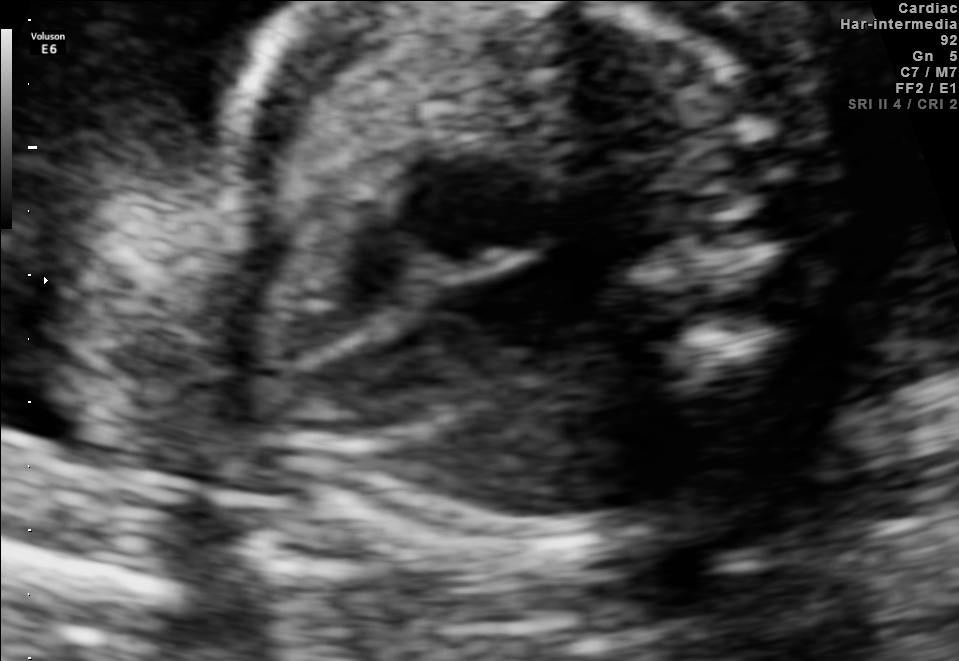
Which standard ultrasound plane is shown: fetal abdomen, fetal brain, fetal femur, fetal thorax, maternal cervix, or other? If it's fetal brain and one of the three standard brain planes (trans-thalamic, trans-cerebellum, trans-ventricular), name which.

Fetal thorax